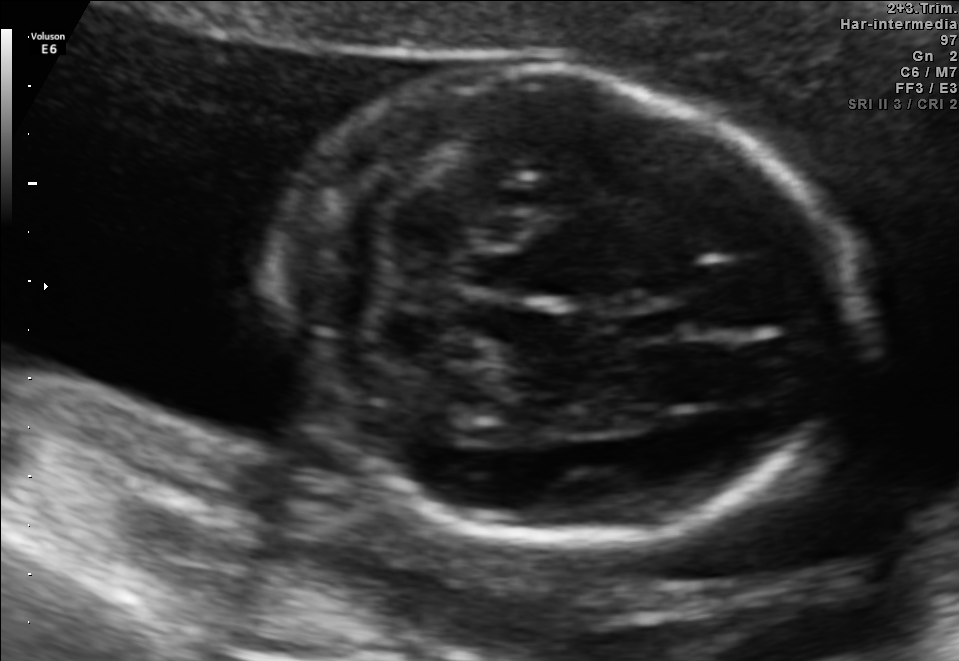
Fetal brain, trans-cerebellum plane. Where is the fetal head?

Head bounding box: [271,68,858,529]